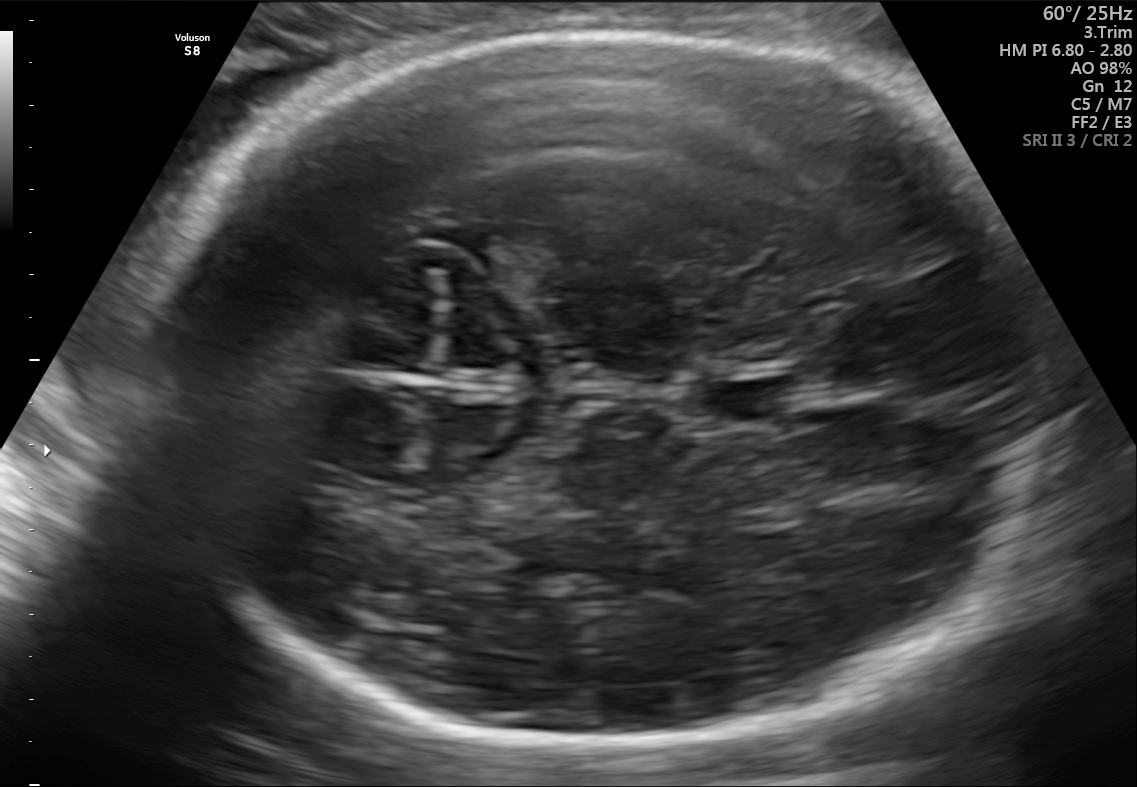
Fetal brain, trans-thalamic plane. Where is the cavum septum pellucidum?

CSP bounding box: [703,372,804,426]